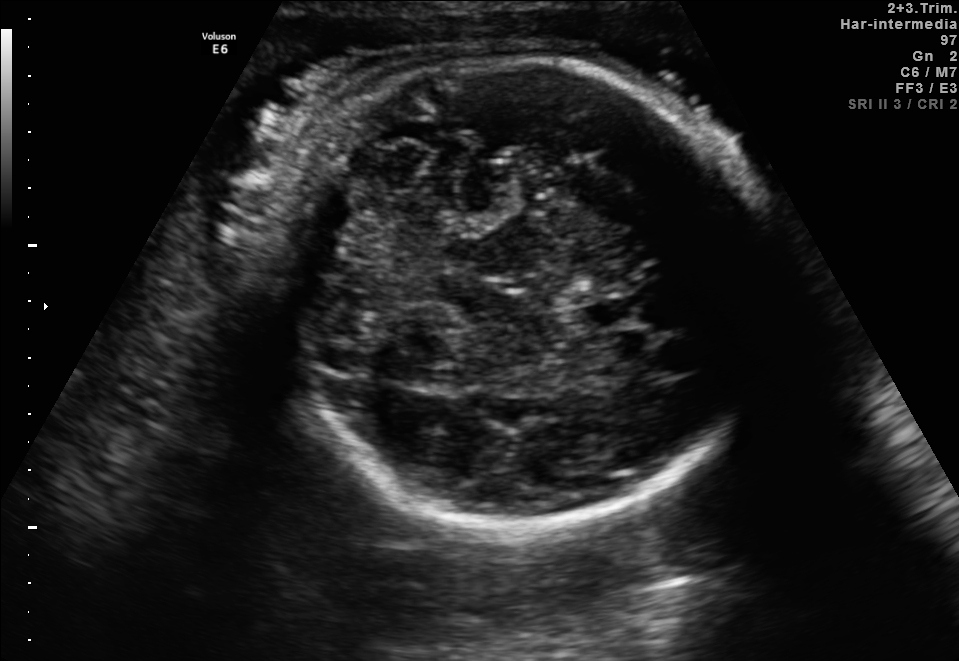
Fetal brain, trans-cerebellum plane. Locate the fetal head.

Head: [247,59,776,526]